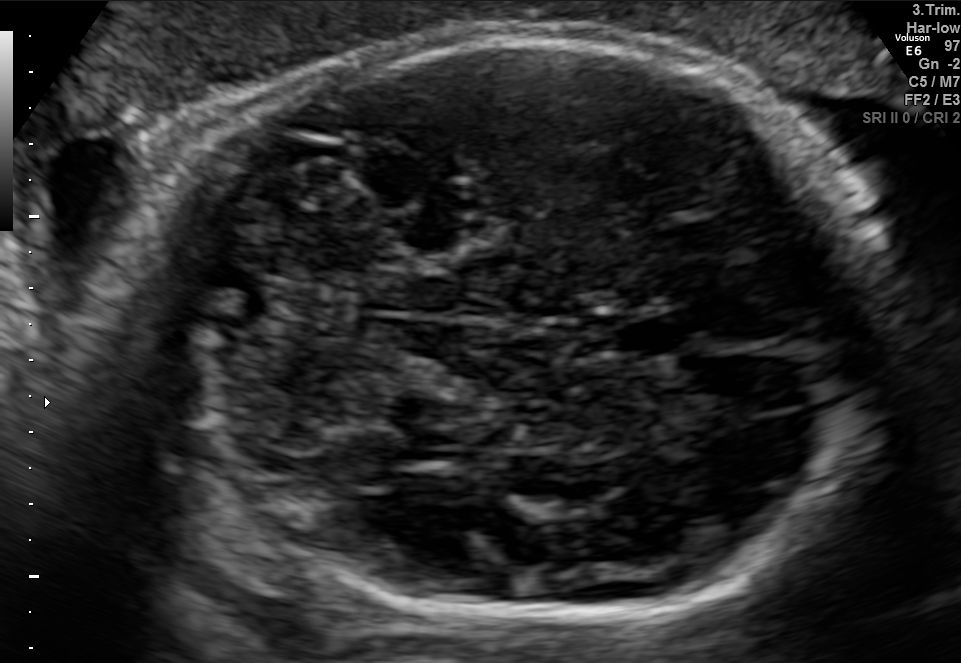
In this fetal brain, trans-cerebellum plane, give the bounding box of the cavum septum pellucidum.

[604,303,701,370]